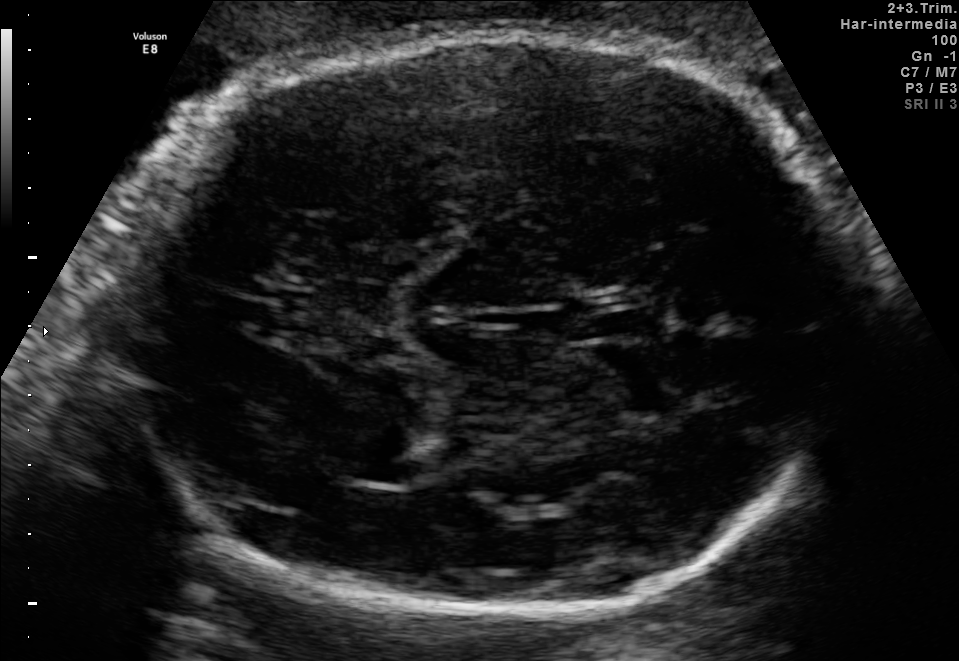
In this fetal brain, trans-thalamic plane, give bounding boxes for the head outline, cavum septum pellucidum (CSP), and lateral ventricle (LV), where visible.

Head: [117,34,854,617]
CSP: [581,307,639,342]
Lateral ventricle: [346,451,419,489]